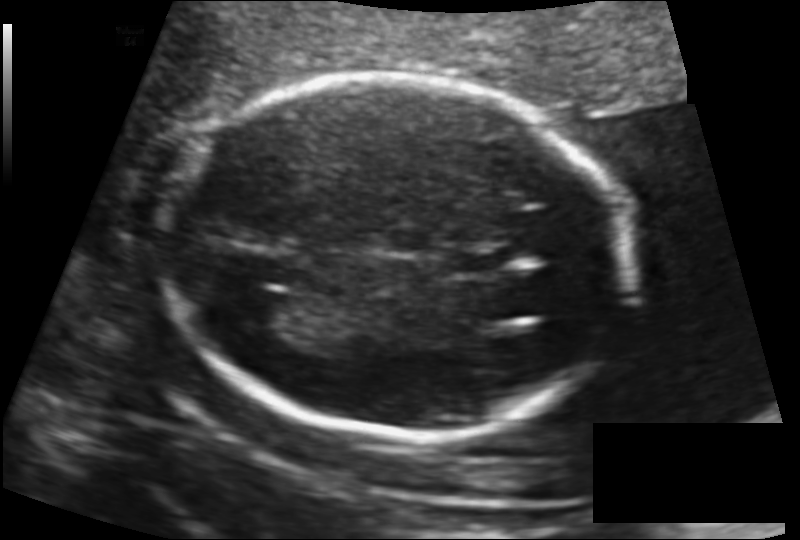
In this fetal head ultrasound, give bounding boxes for the head outline, cavum septum pellucidum (CSP), and lateral ventricle (LV), where visible. Image width: 104.1 mm.

Head: [163,74,632,435]
CSP: [439,247,515,276]
Lateral ventricle: [231,285,309,340]